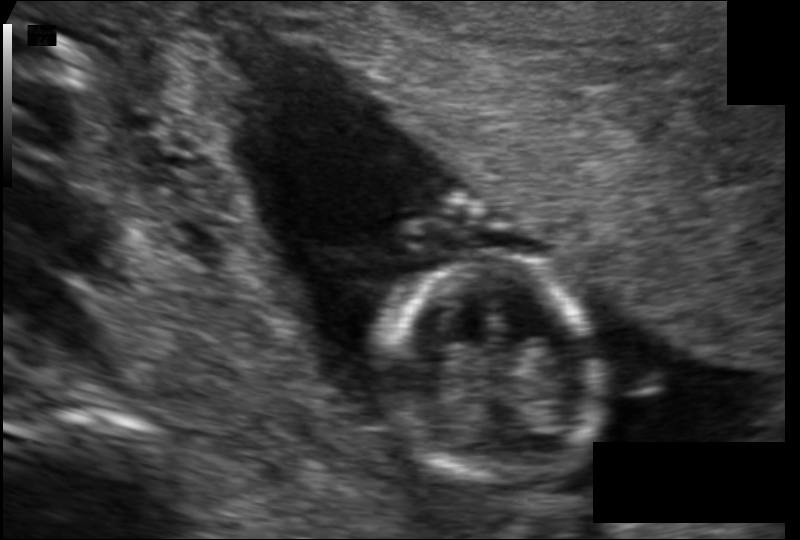
Fetal head ultrasound. Image width: 87.7 mm. Locate the fetal head.

Head: [381,255,596,483]